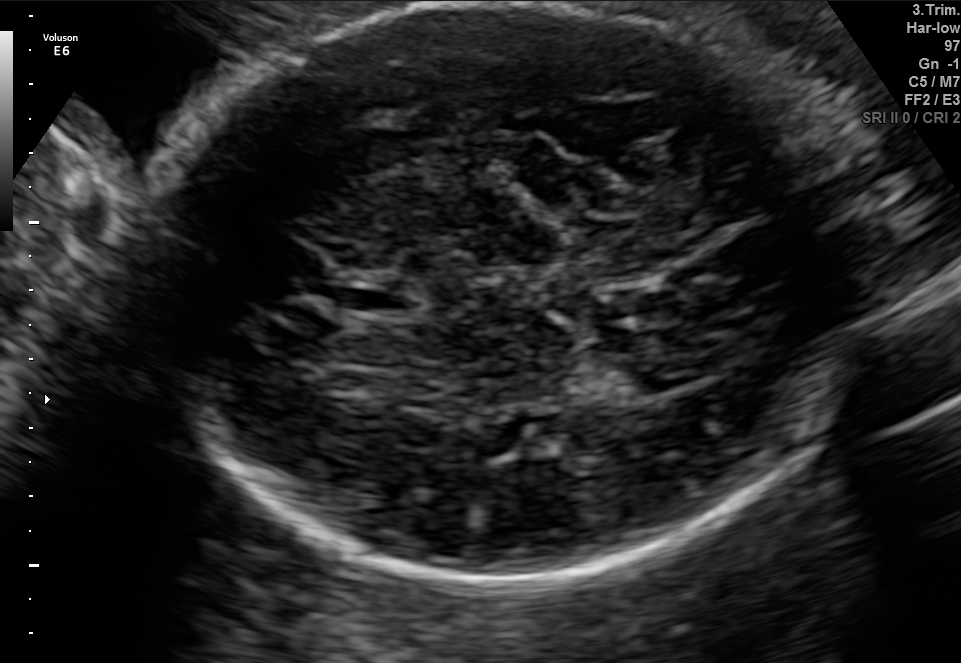
In this fetal brain, trans-thalamic plane, give bounding boxes for the head outline, cavum septum pellucidum (CSP), and lateral ventricle (LV), where visible.

Head: [130,6,875,583]
CSP: [337,282,419,312]
Lateral ventricle: [618,339,715,405]